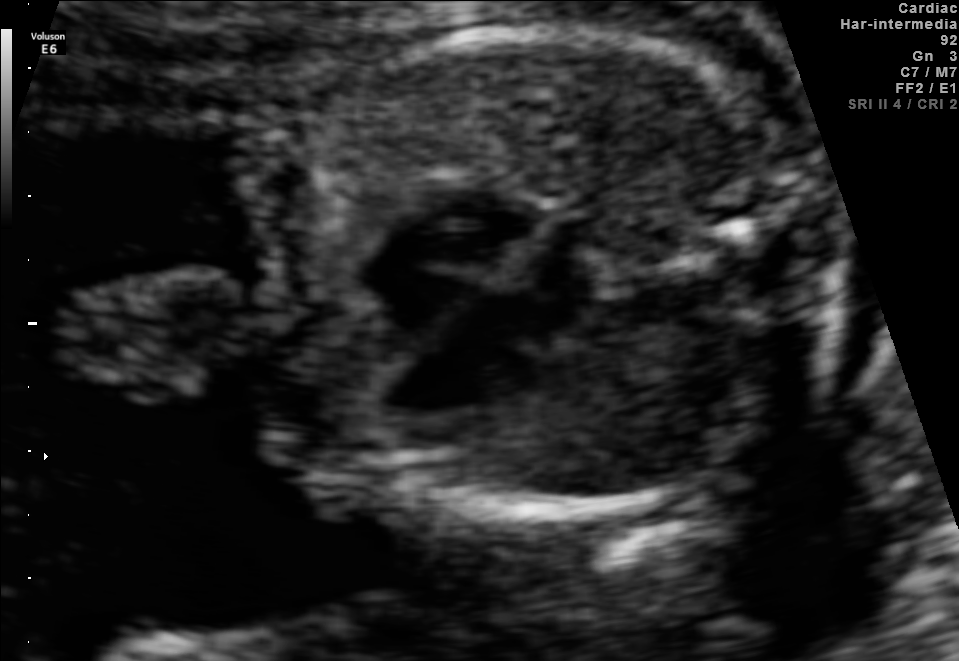
Classify this ultrasound image as one of these — fetal abdomen, fetal brain, fetal femur, fetal thorax, maternal cervix, or other. If it's fetal brain and one of the three standard brain planes (trans-thalamic, trans-cerebellum, trans-ventricular), name which.

Fetal thorax